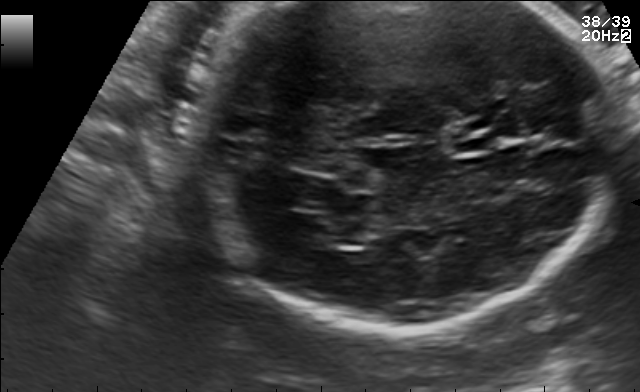
Fetal brain, trans-cerebellum plane. Give [x1,y1,x2,y2] bounding boxes for each visible structure among: CSP, LV.

CSP: [448,129,494,159]
Lateral ventricle: [301,215,366,246]